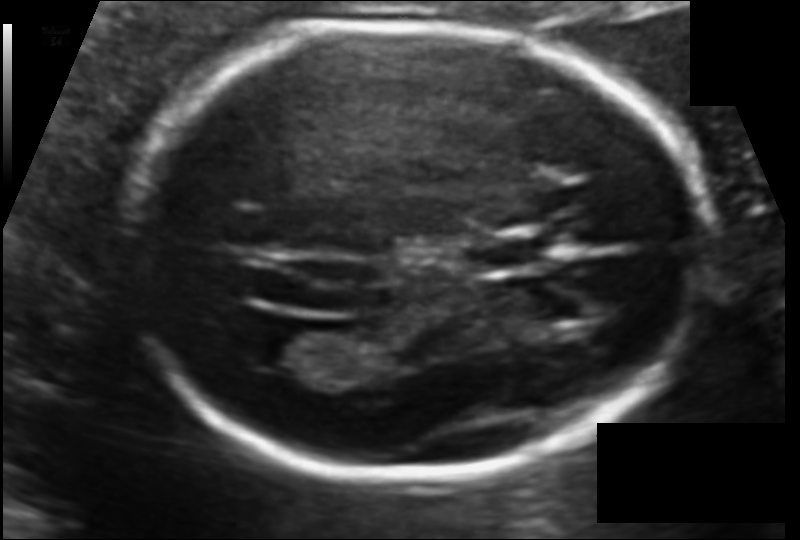
Fetal head ultrasound. Image width: 85.6 mm. Where is the fetal head?

Head bounding box: [124,25,706,476]